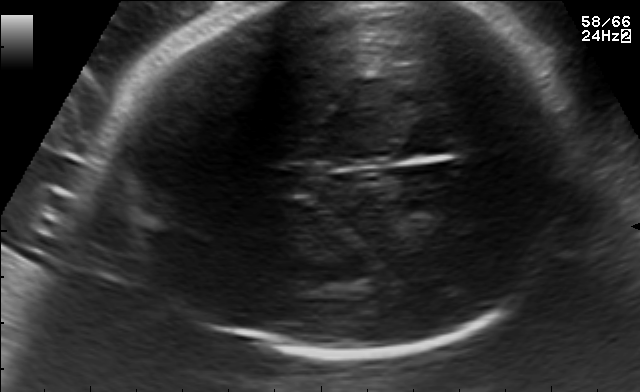
In this fetal brain, trans-thalamic plane, give bounding boxes for the head outline, cavum septum pellucidum (CSP), and lateral ventricle (LV), where visible.

Head: [95,3,583,358]
CSP: [261,166,320,193]